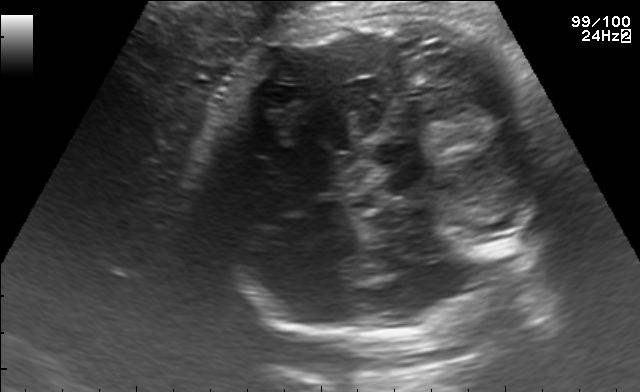
Fetal brain, trans-cerebellum plane. Where is the fetal head?

Head bounding box: [202,3,559,340]